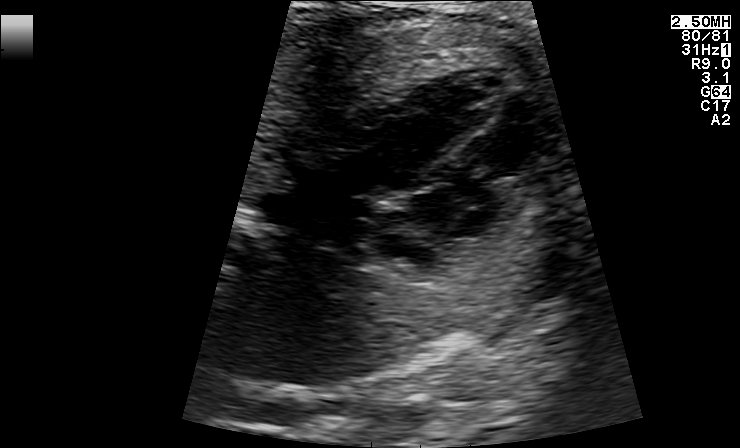
Identify the standard plane in this ultrasound image: fetal abdomen, fetal brain, fetal femur, fetal thorax, maternal cervix, or other. If it's fetal brain and one of the three standard brain planes (trans-thalamic, trans-cerebellum, trans-ventricular), name which.

Fetal thorax